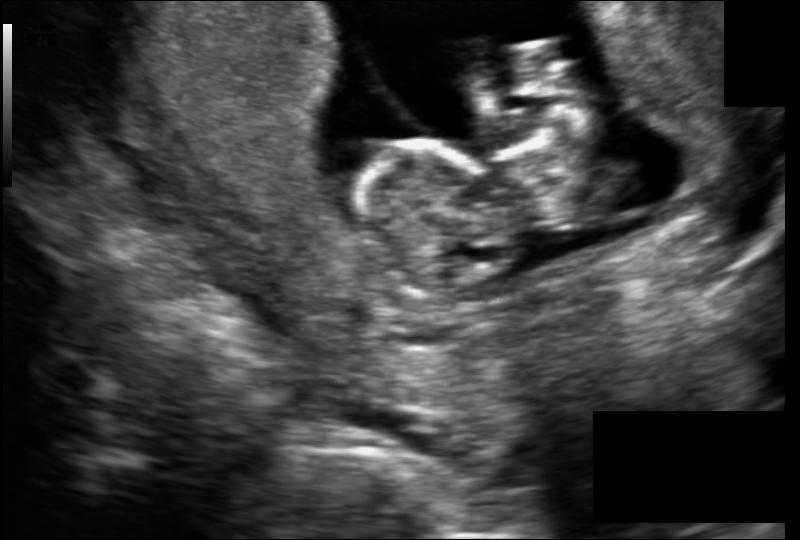
From this fetal ultrasound, estimate the head circumference (image width 97.2 mm).

Head circumference: 62.3 mm.